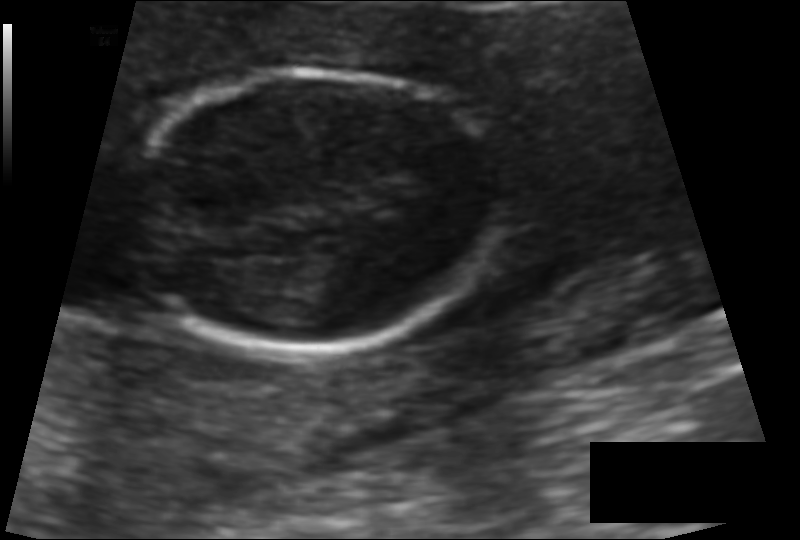
Fetal head ultrasound. Image width: 75.9 mm. Locate the fetal head.

Head: [132,72,496,355]